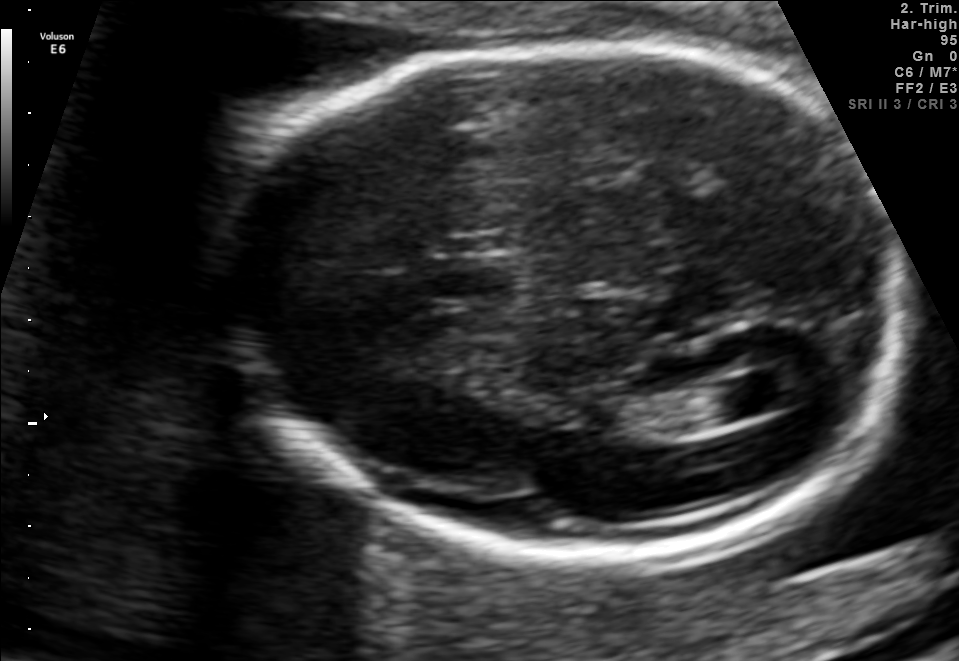
Fetal brain, trans-ventricular plane. Where is the cavum septum pellucidum?

CSP bounding box: [424,255,516,304]